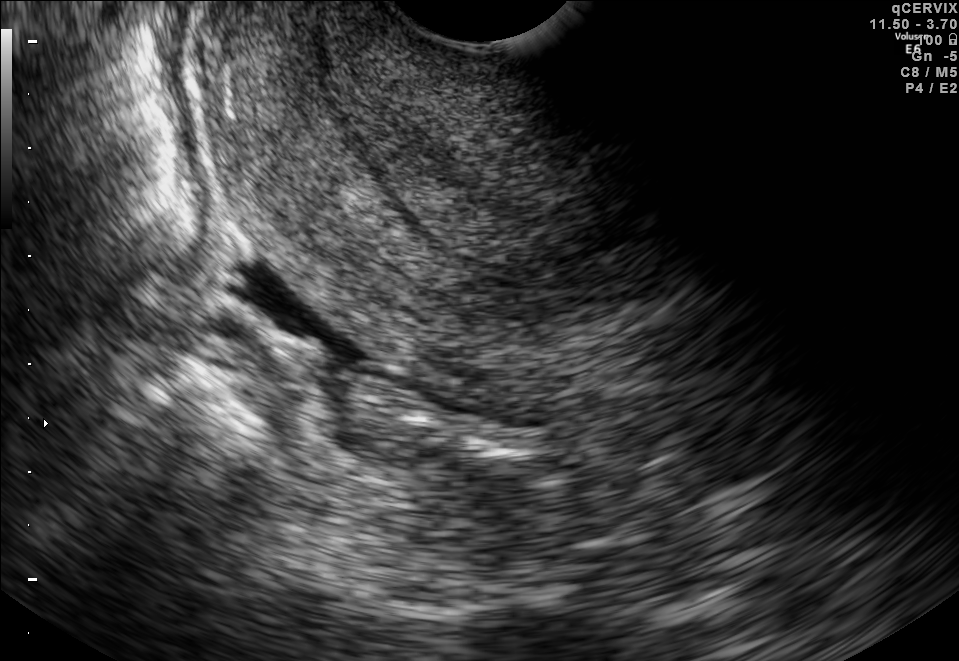
Classify this ultrasound image as one of these — fetal abdomen, fetal brain, fetal femur, fetal thorax, maternal cervix, or other. If it's fetal brain and one of the three standard brain planes (trans-thalamic, trans-cerebellum, trans-ventricular), name which.

Maternal cervix